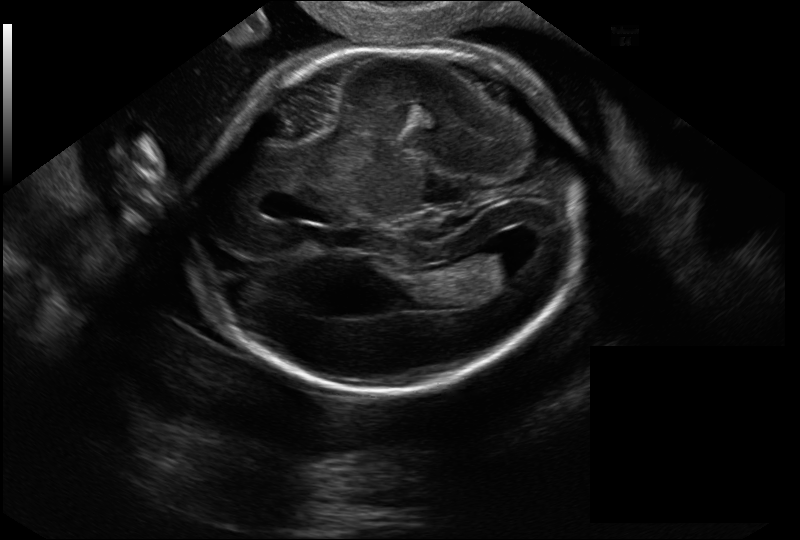
What is the fetal head circumference? Image width is 115.6 mm.

174.1 mm